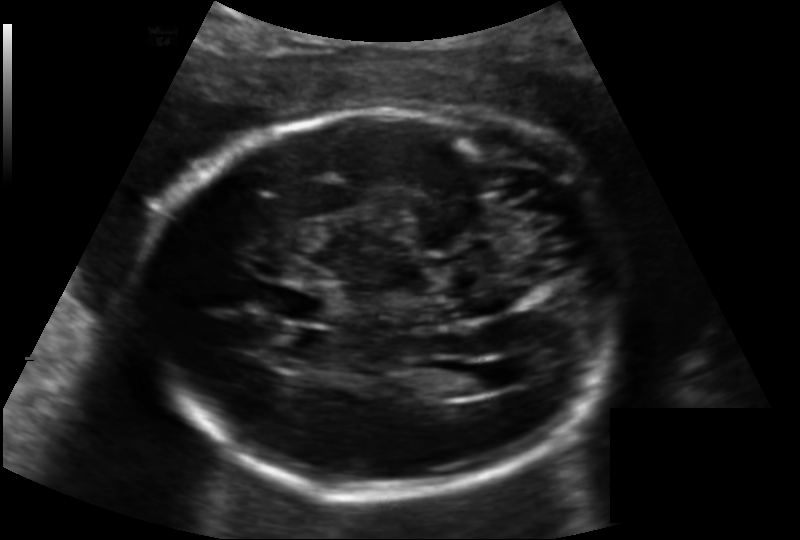
In this fetal head ultrasound, give the bounding box of the cavum septum pellucidum. Image width: 126.5 mm.

[270,281,335,327]